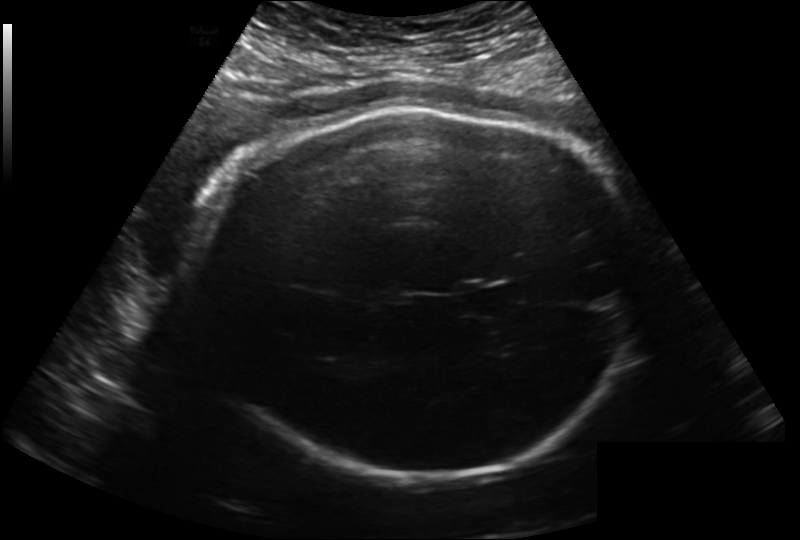
Estimate the fetal head circumference from this 2D ultrasound. Image width: 177.2 mm.

Head circumference: 291.4 mm.